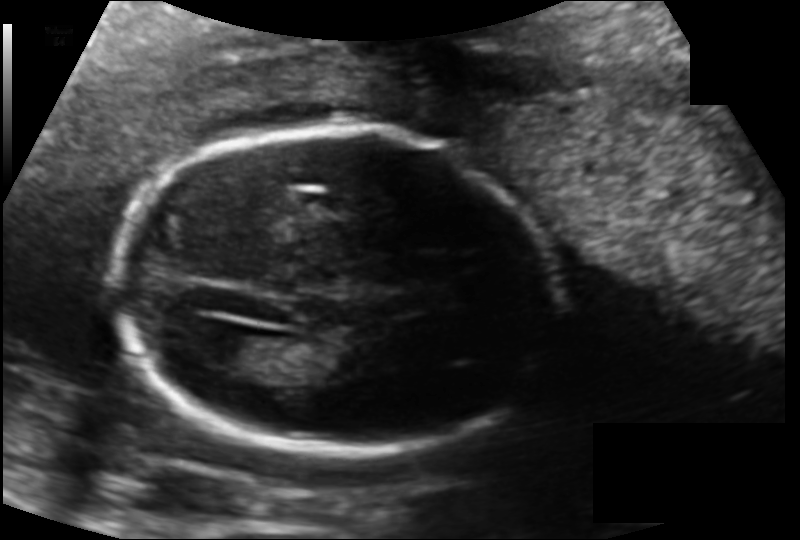
Fetal head ultrasound. Image width: 107.0 mm. Locate the fetal head.

Head: [115,127,556,453]